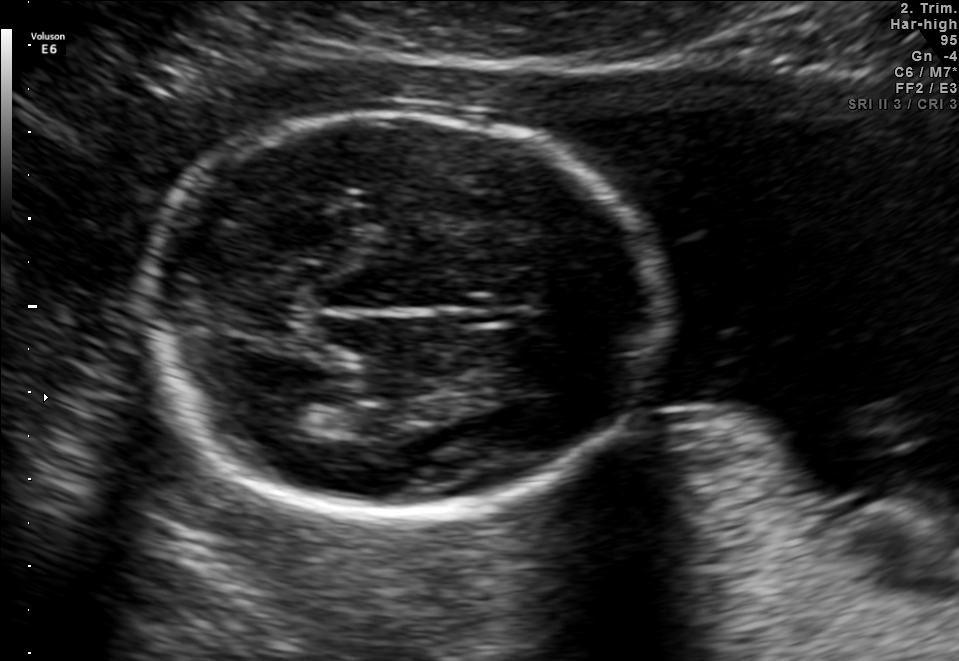
Fetal brain, trans-thalamic plane. Locate the fetal head and, if visible, the cavum septum pellucidum (CSP) and lateral ventricle (LV). Give bounding boxes as [x1,y1,x2,y2].

Head: [138,111,667,510]